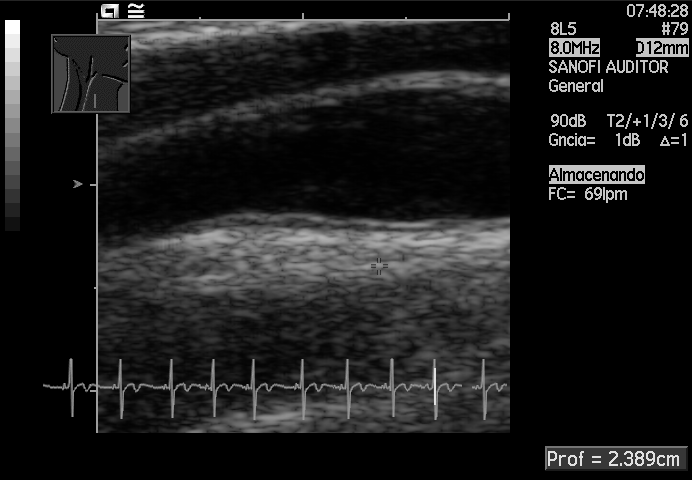
This is a 2D ultrasound frame. Does it show fetal abdomen, fetal brain, fetal femur, fetal thorax, maternal cervix, or other? If it's fetal brain and one of the three standard brain planes (trans-thalamic, trans-cerebellum, trans-ventricular), name which.

Other